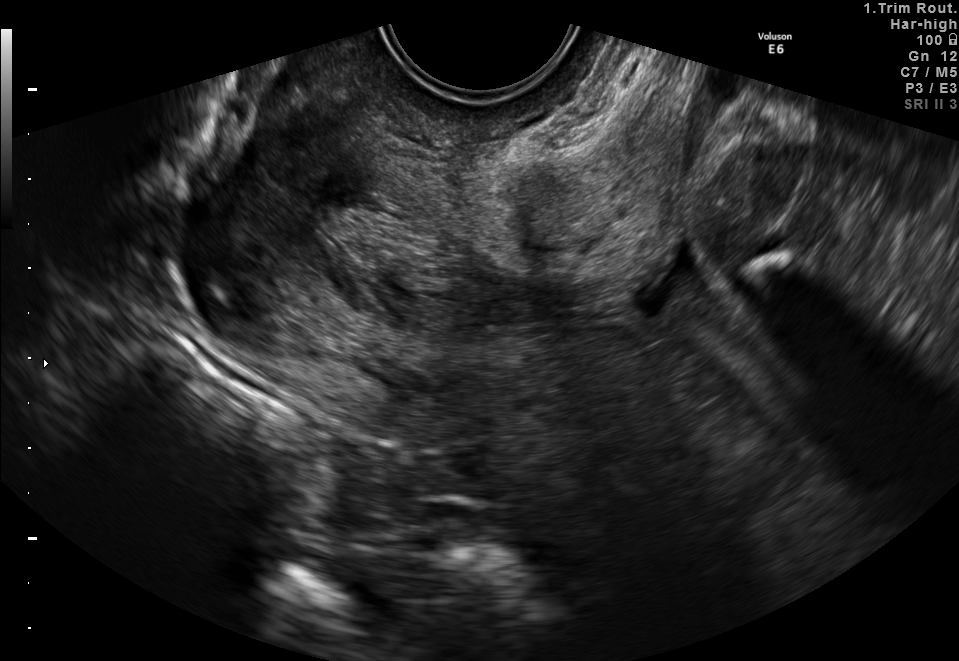
This is a 2D ultrasound frame. Does it show fetal abdomen, fetal brain, fetal femur, fetal thorax, maternal cervix, or other? If it's fetal brain and one of the three standard brain planes (trans-thalamic, trans-cerebellum, trans-ventricular), name which.

Maternal cervix